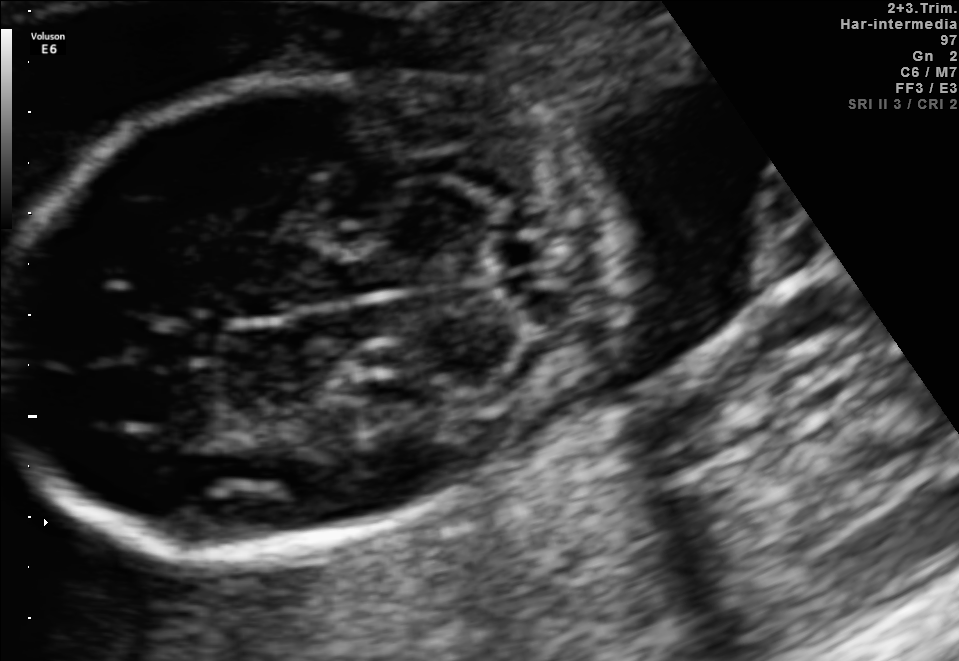
Fetal brain, trans-cerebellum plane. Give [x1,y1,x2,y2] bounding boxes for each visible structure among: fetal head, CSP, LV.

Head: [3,71,612,550]
CSP: [138,318,220,372]